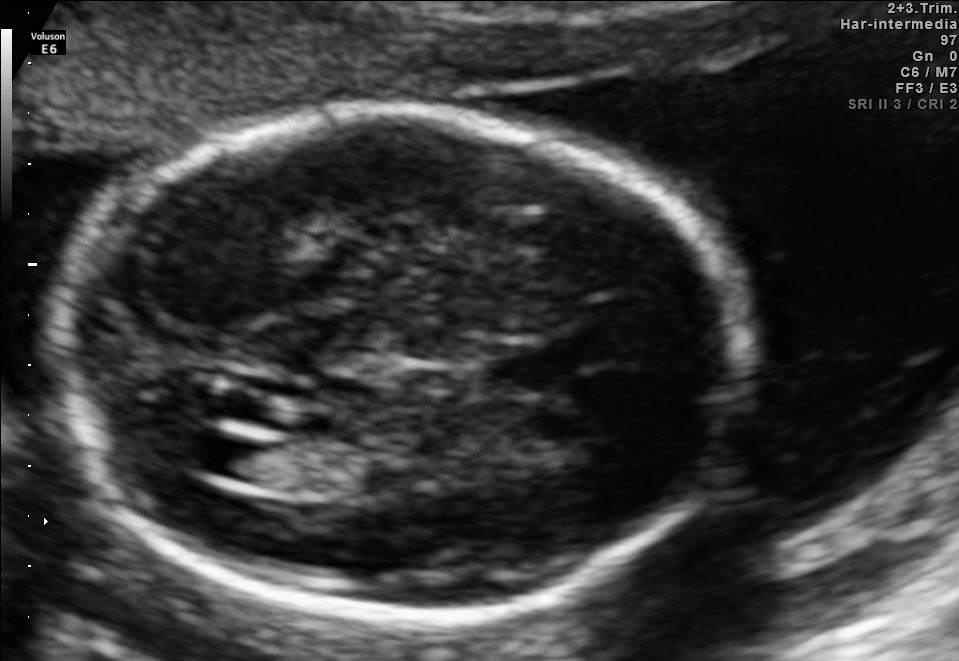
Identify the standard plane in this ultrasound image: fetal abdomen, fetal brain, fetal femur, fetal thorax, maternal cervix, or other. If it's fetal brain and one of the three standard brain planes (trans-thalamic, trans-cerebellum, trans-ventricular), name which.

Fetal brain (trans-ventricular plane)